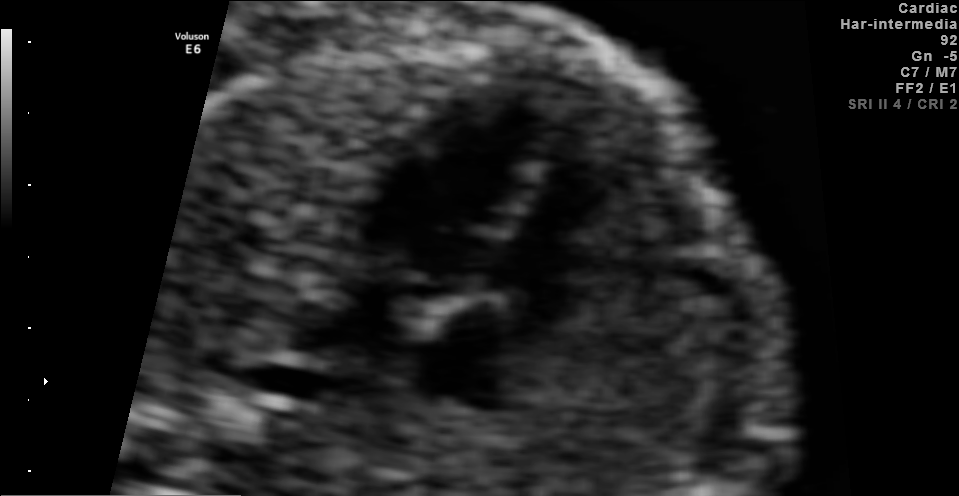
Which standard ultrasound plane is shown: fetal abdomen, fetal brain, fetal femur, fetal thorax, maternal cervix, or other? If it's fetal brain and one of the three standard brain planes (trans-thalamic, trans-cerebellum, trans-ventricular), name which.

Fetal thorax